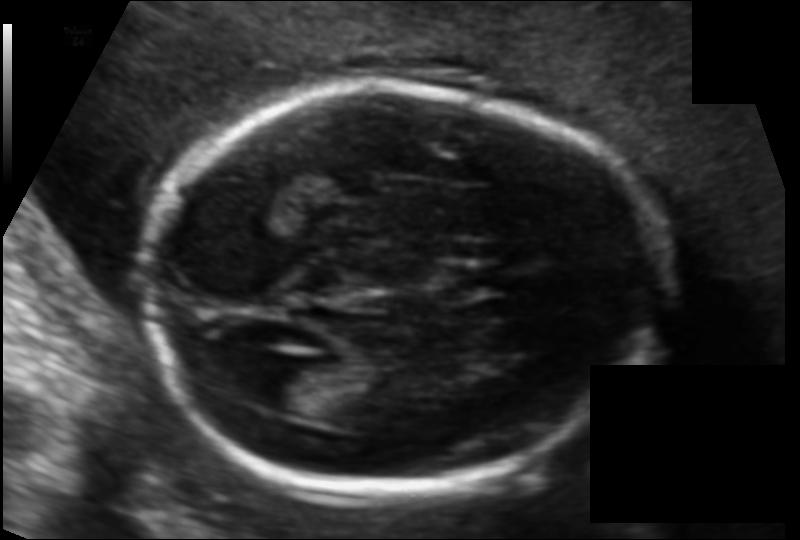
Fetal head ultrasound. Image width: 88.8 mm. Give [x1,y1,x2,y2] bounding boxes for each visible structure among: fetal head, CSP, LV.

Head: [143,83,660,494]
CSP: [445,260,513,299]
Lateral ventricle: [238,355,329,421]